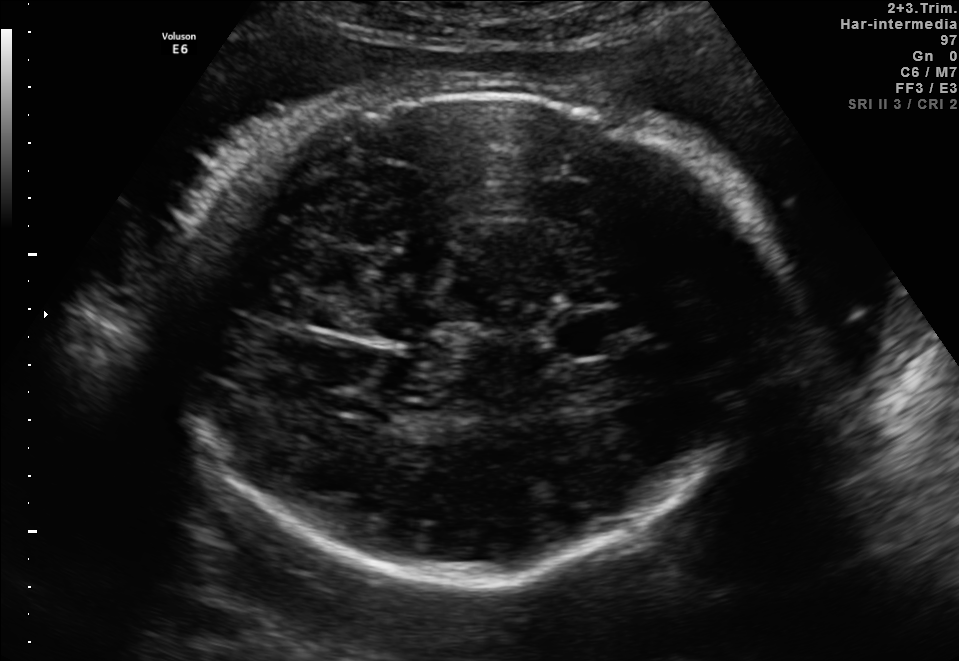
Fetal brain, trans-thalamic plane. Where is the cavum septum pellucidum?

CSP bounding box: [554,303,628,359]